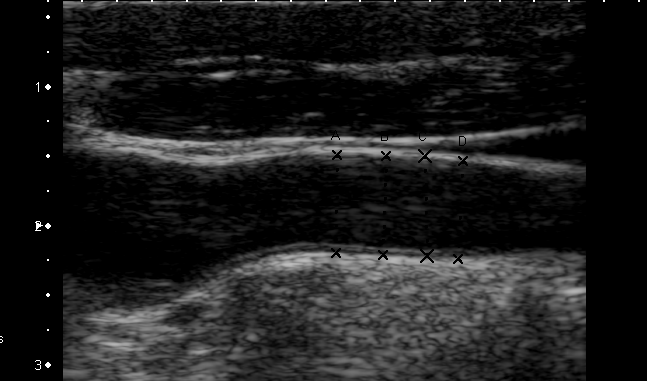
Which standard ultrasound plane is shown: fetal abdomen, fetal brain, fetal femur, fetal thorax, maternal cervix, or other? If it's fetal brain and one of the three standard brain planes (trans-thalamic, trans-cerebellum, trans-ventricular), name which.

Other